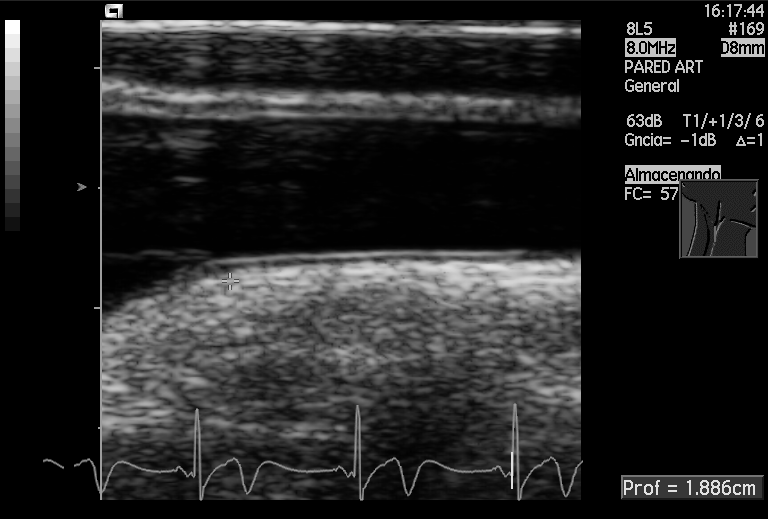
Identify the standard plane in this ultrasound image: fetal abdomen, fetal brain, fetal femur, fetal thorax, maternal cervix, or other. If it's fetal brain and one of the three standard brain planes (trans-thalamic, trans-cerebellum, trans-ventricular), name which.

Other